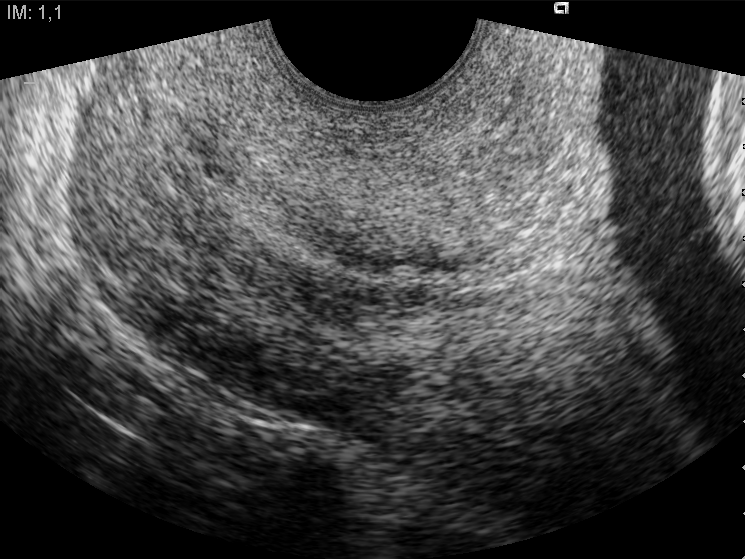
This is a 2D ultrasound frame. Does it show fetal abdomen, fetal brain, fetal femur, fetal thorax, maternal cervix, or other? If it's fetal brain and one of the three standard brain planes (trans-thalamic, trans-cerebellum, trans-ventricular), name which.

Maternal cervix